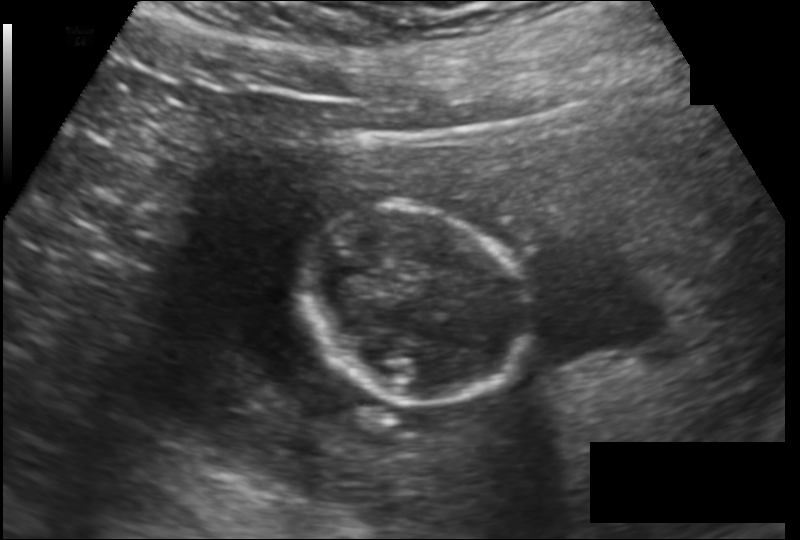
Estimate the fetal head circumference from this 2D ultrasound.

Head circumference: 105.6 mm (image width 119.2 mm).